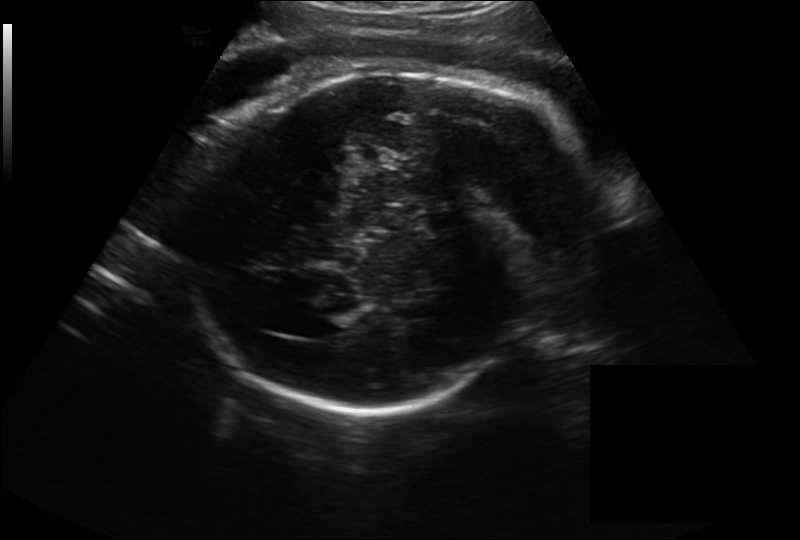
Estimate the fetal head circumference from this 2D ultrasound. Image width: 209.3 mm.

Head circumference: 312.5 mm.